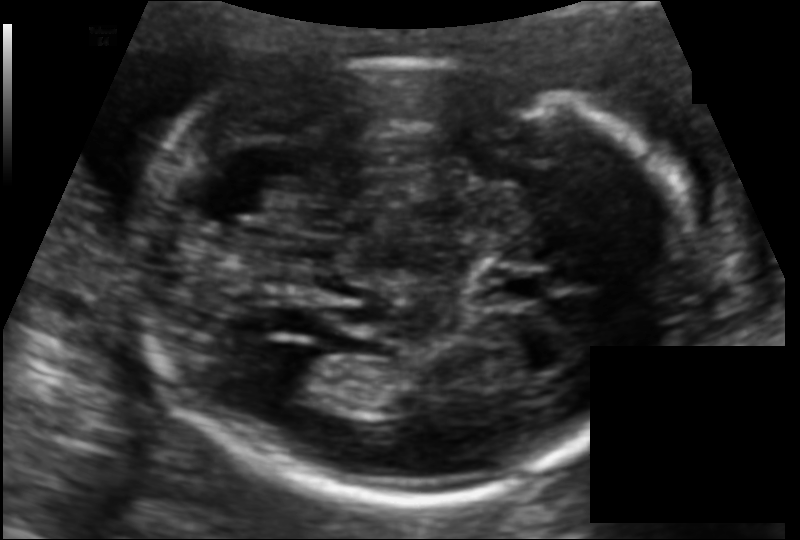
In this fetal head ultrasound, give the bounding box of the lateral ventricle. Image width: 91.9 mm.

[261,347,351,412]